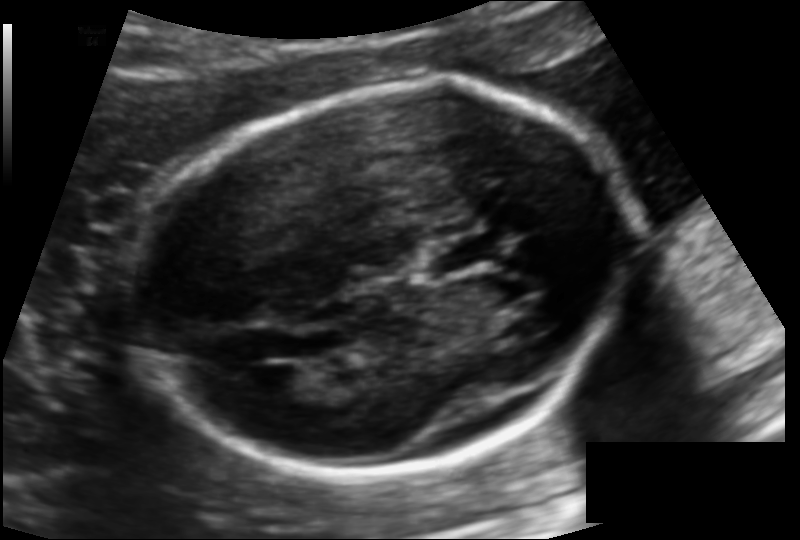
What is the fetal head circumference? Image width is 99.2 mm.

176.3 mm